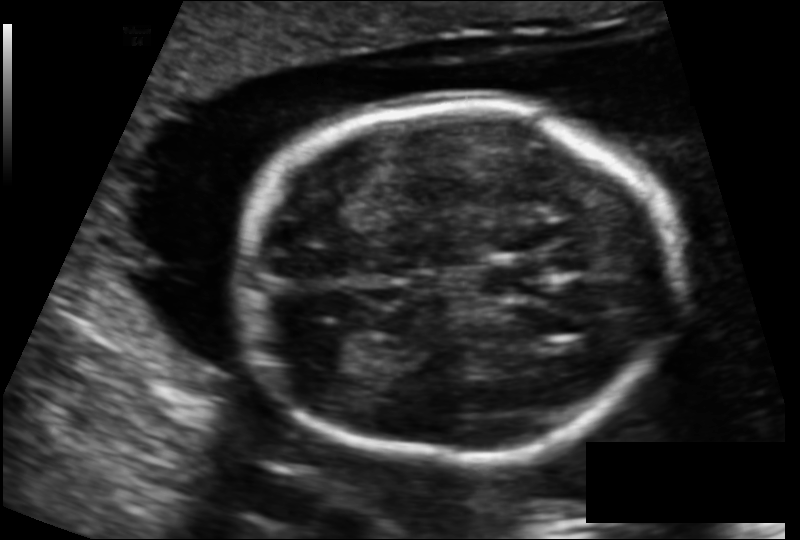
Fetal head ultrasound. Image width: 104.4 mm. Locate the cavum septum pellucidum.

CSP: [485,264,548,297]